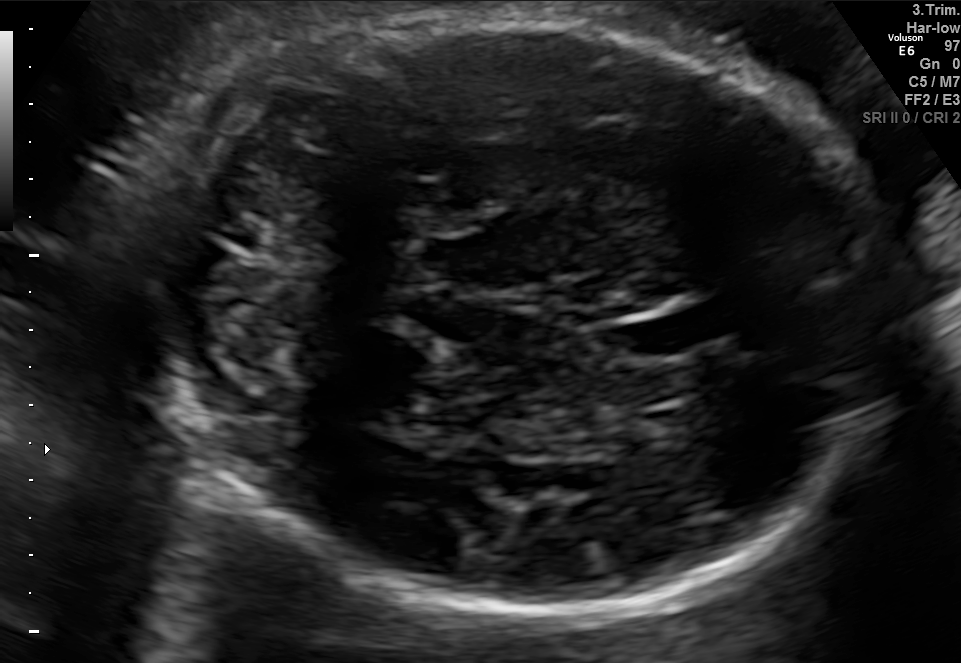
In this fetal brain, trans-cerebellum plane, give bounding boxes for the head outline, cavum septum pellucidum (CSP), and lateral ventricle (LV), where visible.

Head: [153,7,884,620]
CSP: [596,306,694,372]